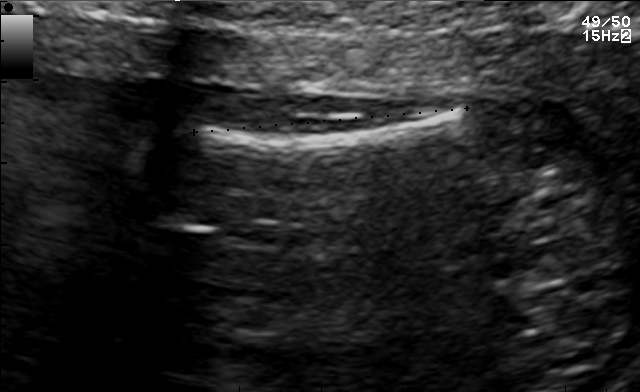
This is a 2D ultrasound frame. Does it show fetal abdomen, fetal brain, fetal femur, fetal thorax, maternal cervix, or other? If it's fetal brain and one of the three standard brain planes (trans-thalamic, trans-cerebellum, trans-ventricular), name which.

Other